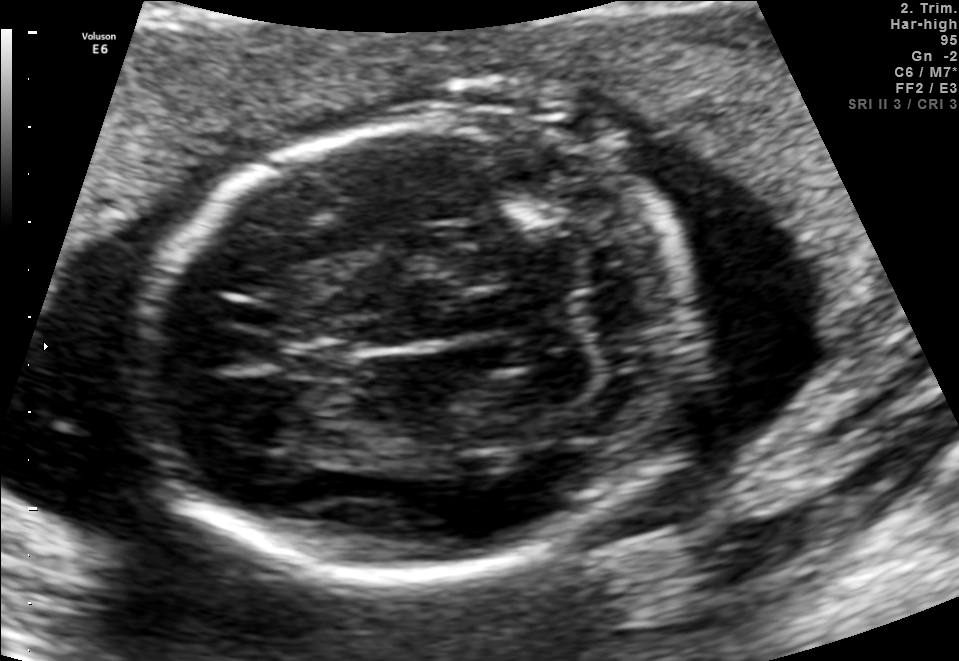
Fetal brain, trans-cerebellum plane. Where is the cavum septum pellucidum?

CSP bounding box: [283,340,353,380]